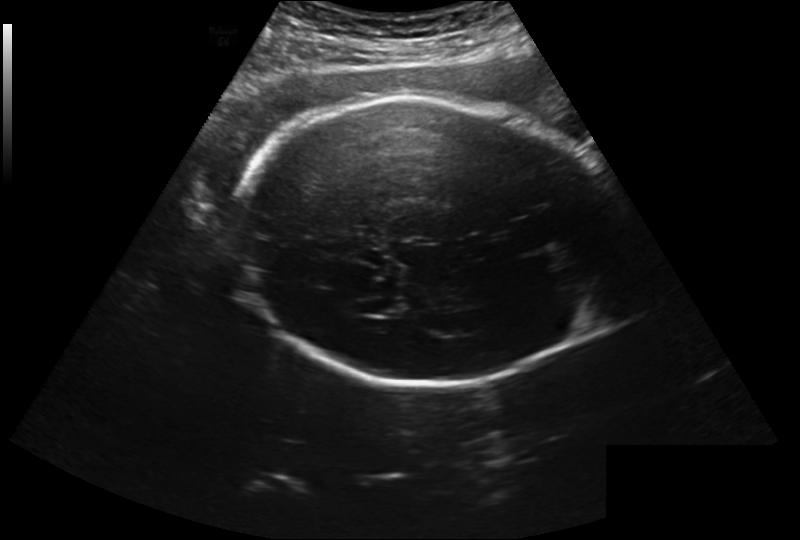
Fetal head ultrasound. Image width: 208.3 mm. Locate the fetal head and, if visible, the cavum septum pellucidum (CSP) and lateral ventricle (LV). Give bounding boxes as [x1,y1,x2,y2].

Head: [233,97,614,387]
Lateral ventricle: [369,297,407,315]